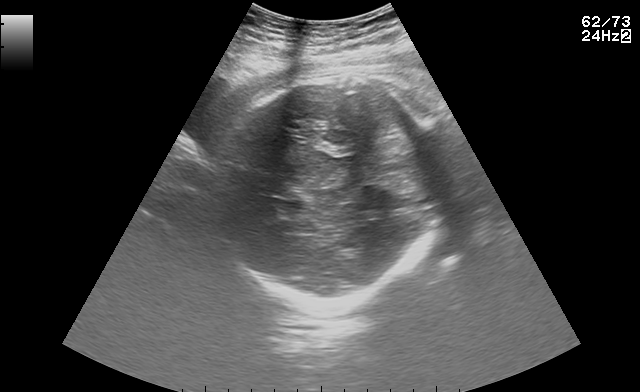
Fetal brain, trans-thalamic plane. Locate the fetal head and, if visible, the cavum septum pellucidum (CSP) and lateral ventricle (LV). Give bounding boxes as [x1,y1,x2,y2].

Head: [213,72,442,304]